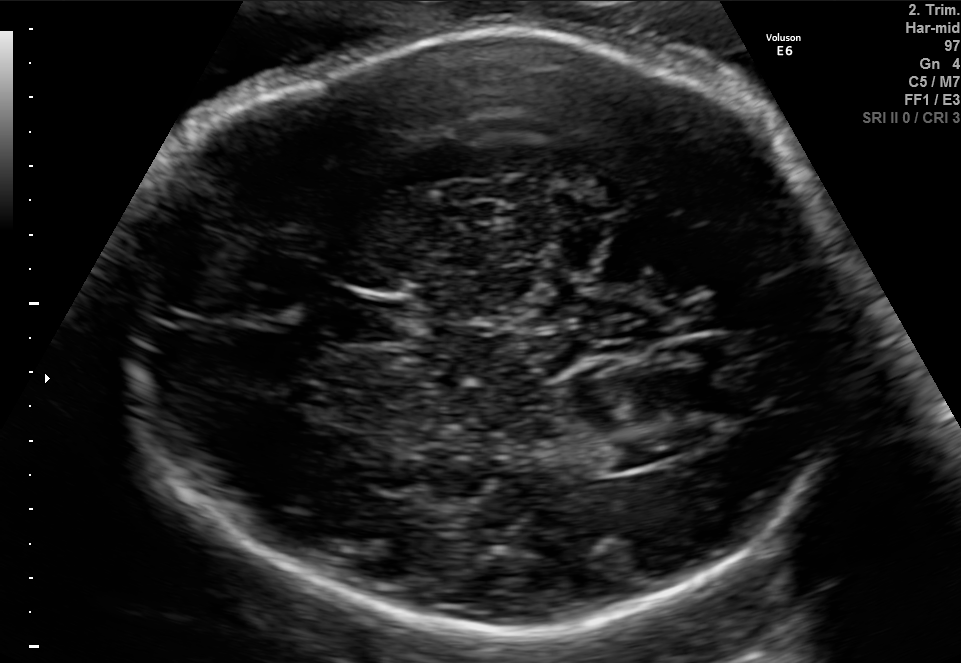
Fetal brain, trans-ventricular plane. Locate the fetal head.

Head: [109,20,862,639]